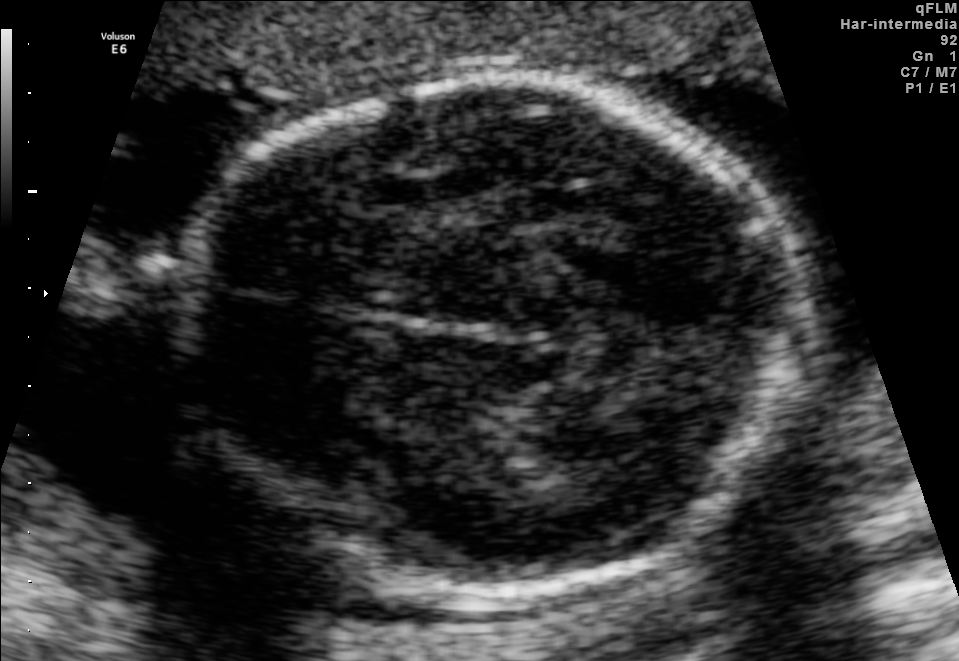
Fetal brain, trans-thalamic plane. Locate the fetal head.

Head: [175,80,804,595]